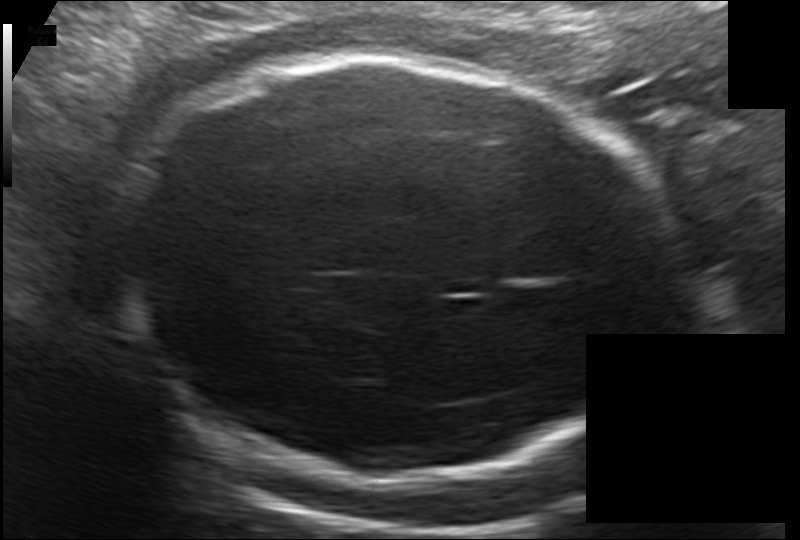
In this fetal head ultrasound, give the bounding box of the fetal head. Image width: 138.0 mm.

[116,55,672,480]